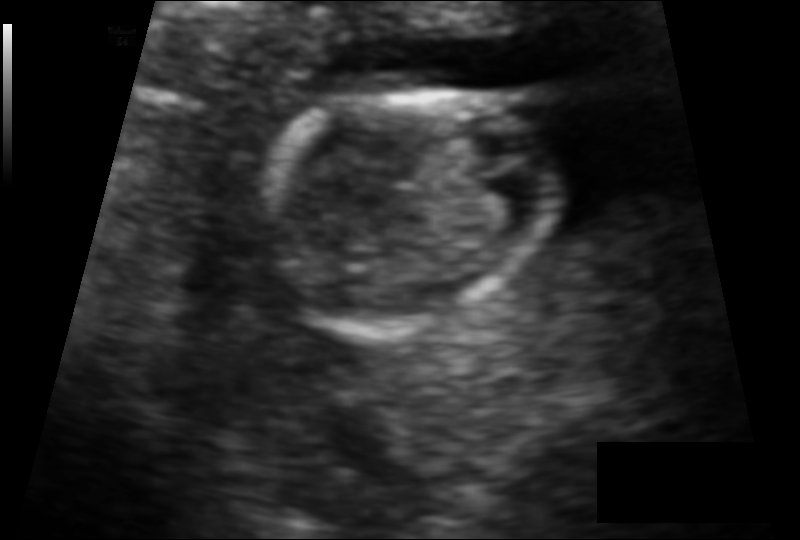
Fetal head ultrasound. Image width: 73.2 mm. Locate the fetal head.

Head: [254,91,559,325]